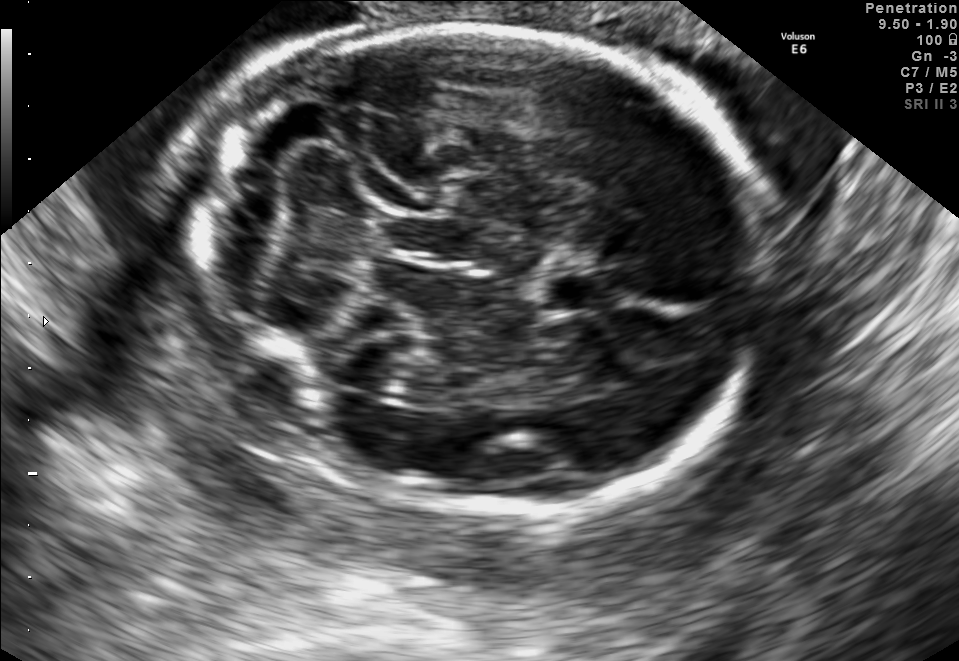
In this fetal brain, trans-cerebellum plane, give the bounding box of the fetal head.

[189,29,768,514]